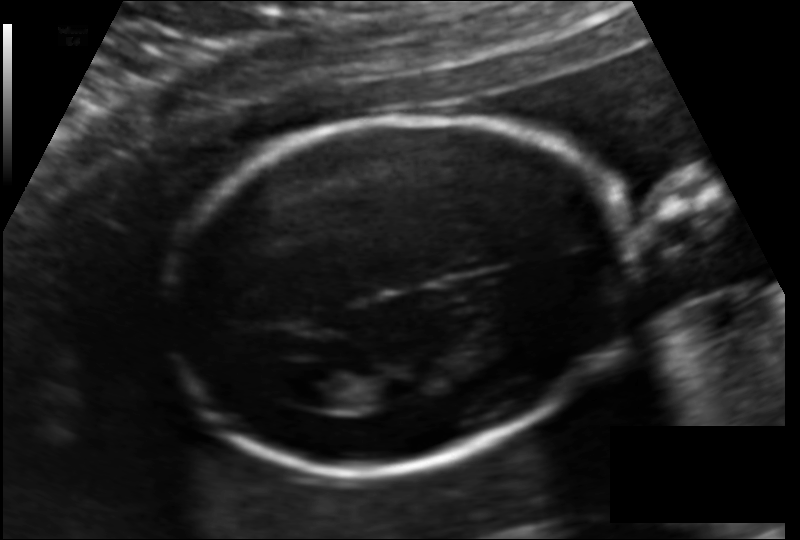
In this fetal head ultrasound, give bounding boxes for the head outline, cavum septum pellucidum (CSP), and lateral ventricle (LV), where visible. Image width: 101.5 mm.

Head: [161,117,634,469]
Lateral ventricle: [287,367,352,410]